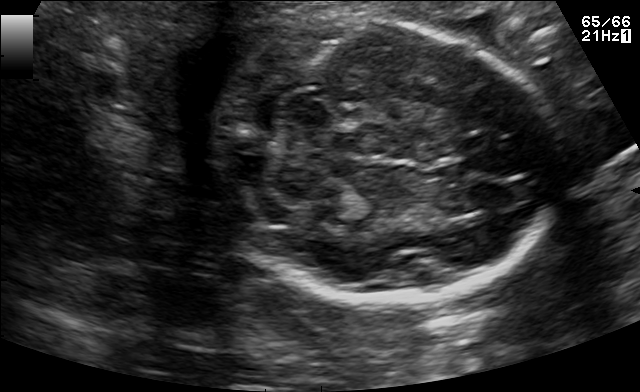
Fetal brain, trans-cerebellum plane. Give [x1,y1,x2,y2] bounding boxes for each visible structure among: fetal head, CSP, LV.

Head: [203,20,561,302]